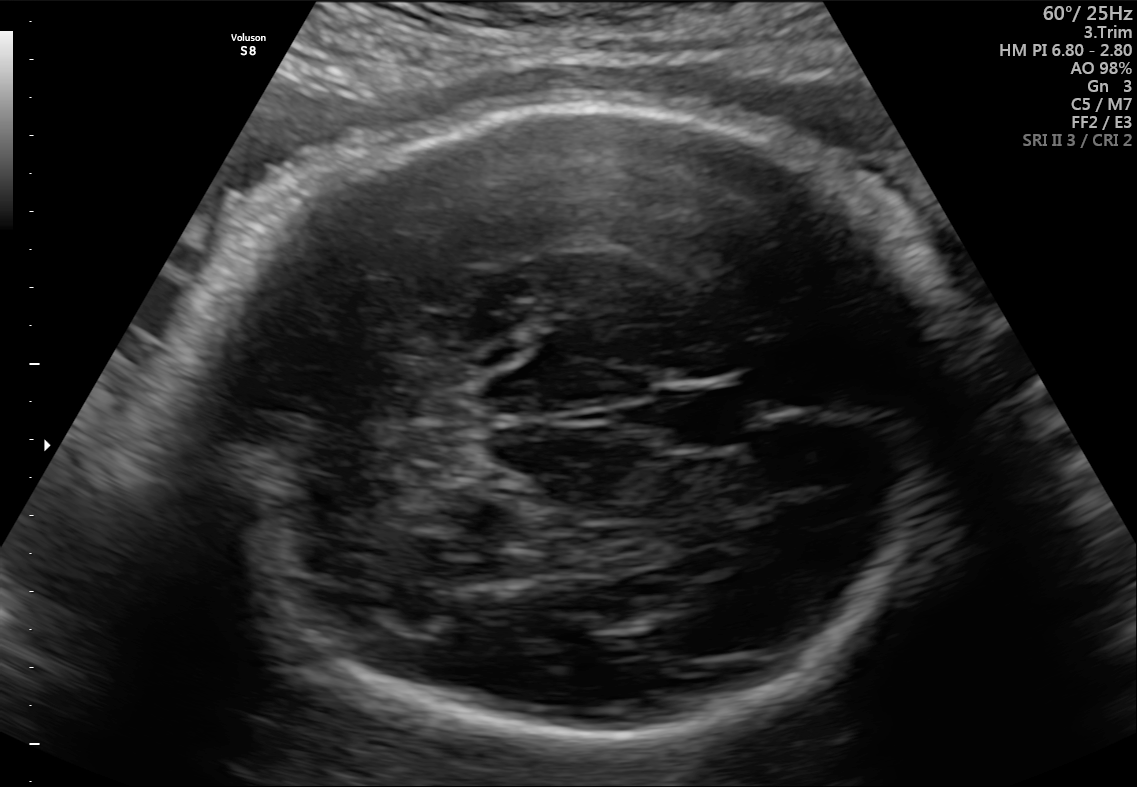
Fetal brain, trans-cerebellum plane. Locate the fetal head.

Head: [184,106,953,743]